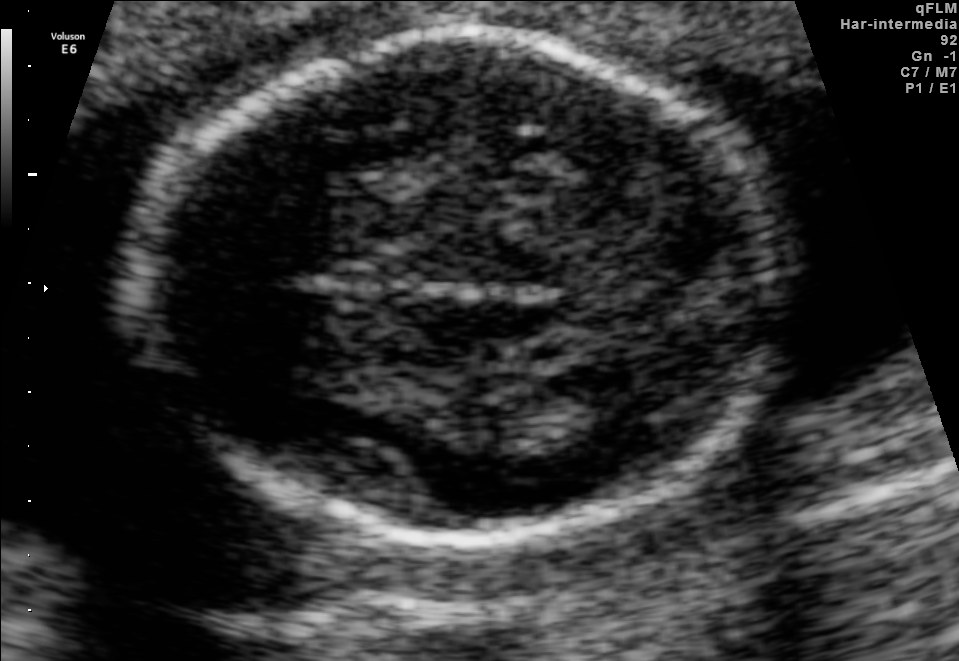
This is a 2D ultrasound frame. Does it show fetal abdomen, fetal brain, fetal femur, fetal thorax, maternal cervix, or other? If it's fetal brain and one of the three standard brain planes (trans-thalamic, trans-cerebellum, trans-ventricular), name which.

Fetal brain (trans-thalamic plane)